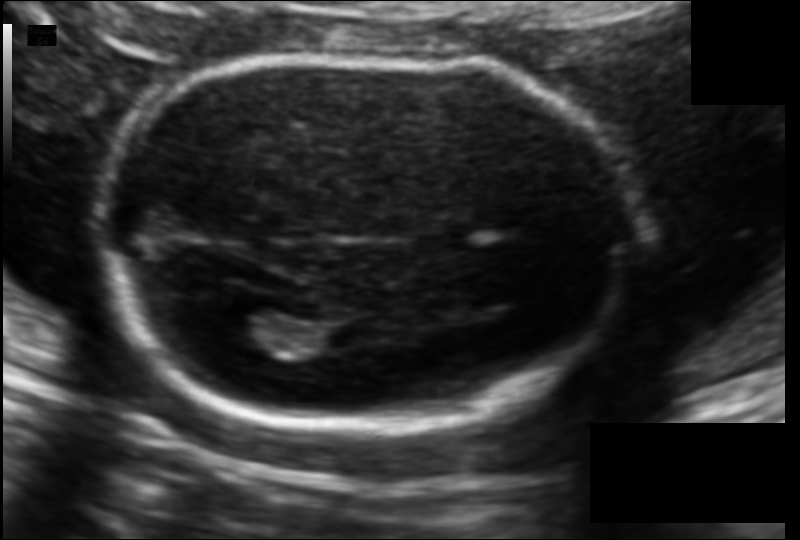
Fetal head ultrasound. Image width: 90.5 mm. Where is the fetal head?

Head bounding box: [95,57,642,429]